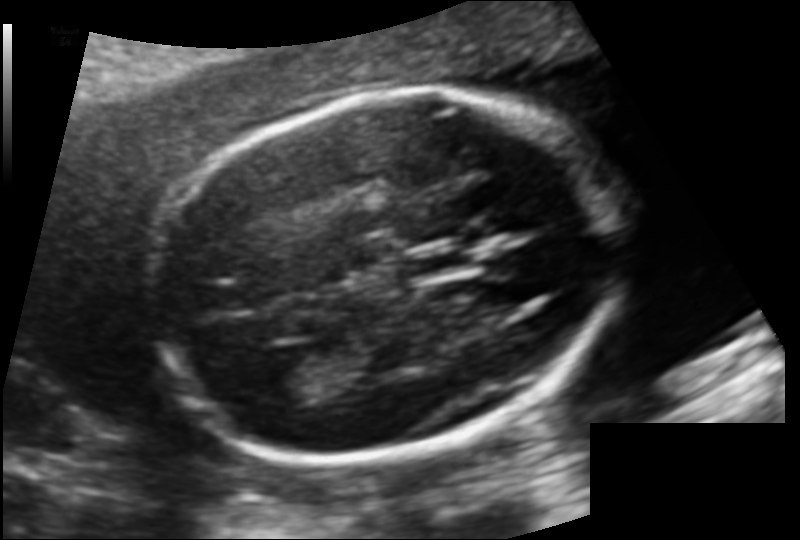
In this fetal head ultrasound, give bounding boxes for the head outline, cavum septum pellucidum (CSP), and lateral ventricle (LV), where visible. Image width: 96.3 mm.

Head: [152,92,613,459]
CSP: [405,243,469,282]
Lateral ventricle: [256,352,337,411]